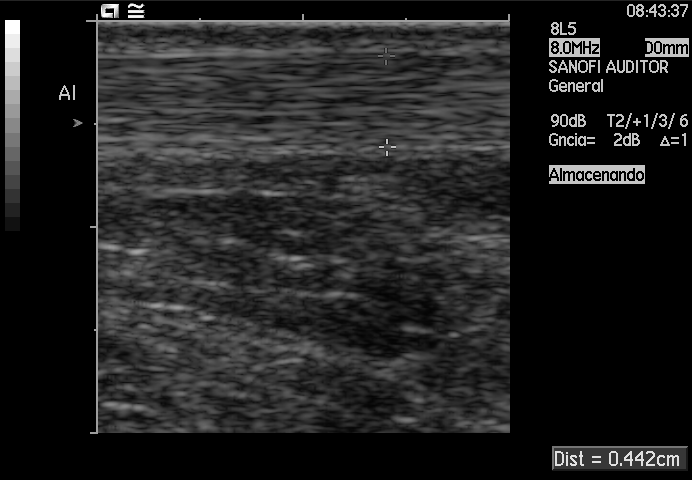
This is a 2D ultrasound frame. Does it show fetal abdomen, fetal brain, fetal femur, fetal thorax, maternal cervix, or other? If it's fetal brain and one of the three standard brain planes (trans-thalamic, trans-cerebellum, trans-ventricular), name which.

Other